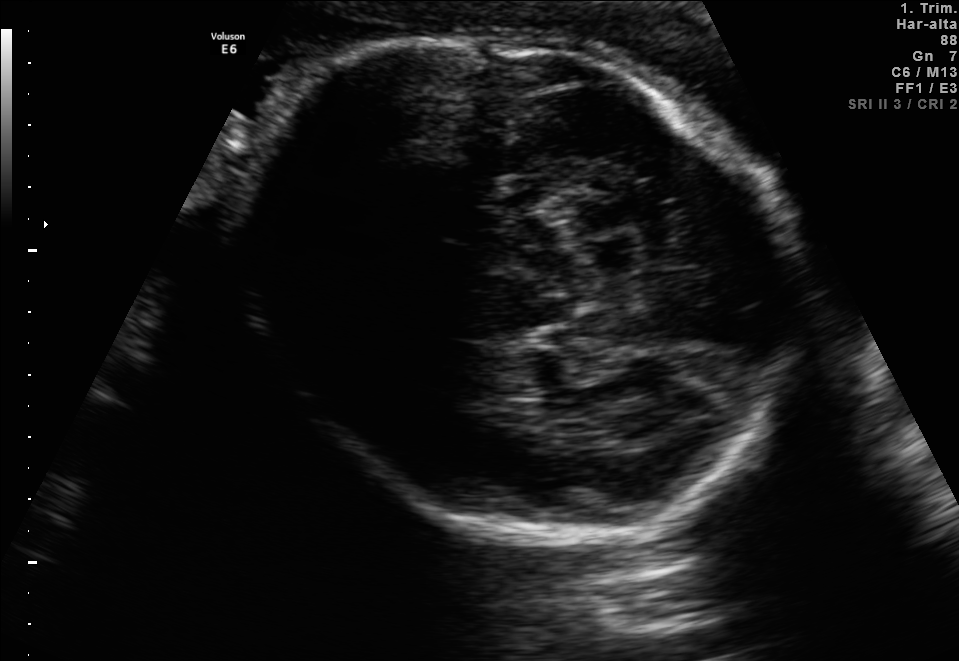
Fetal brain, trans-thalamic plane. Locate the fetal head and, if visible, the cavum septum pellucidum (CSP) and lateral ventricle (LV). Give bounding boxes as [x1,y1,x2,y2].

Head: [240,30,795,529]